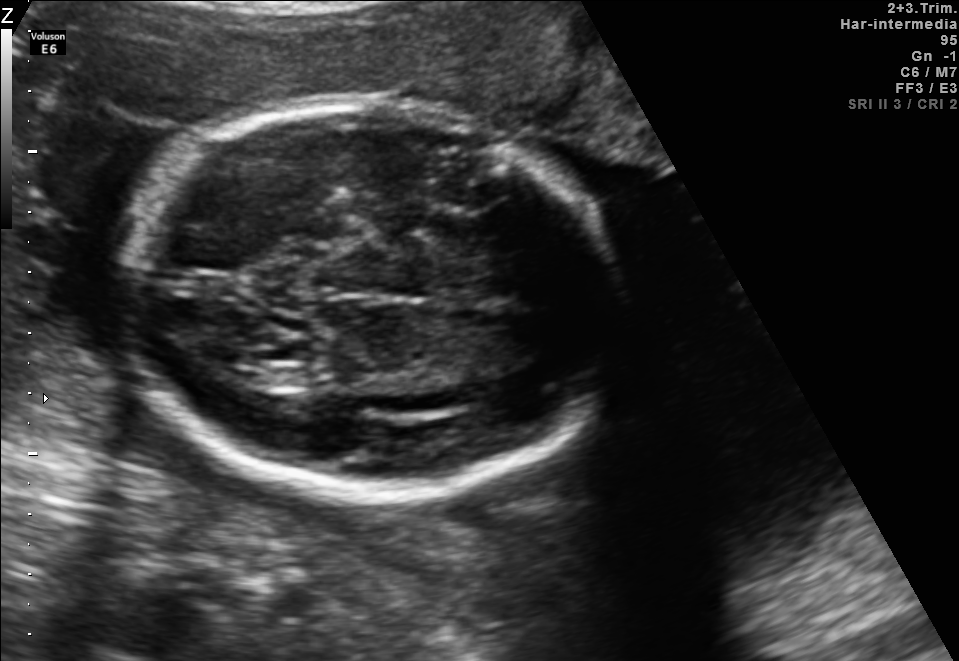
Fetal brain, trans-thalamic plane. Where is the fetal head?

Head bounding box: [118,103,615,498]